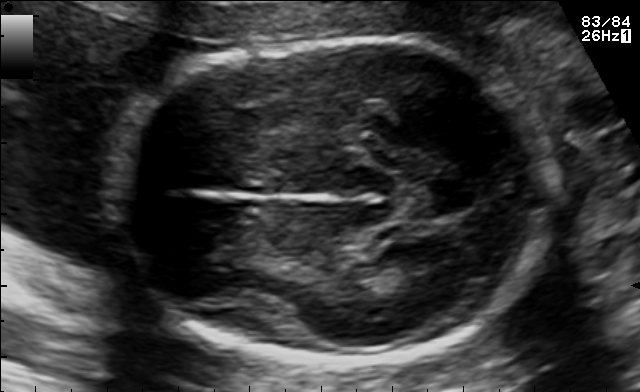
Fetal brain, trans-thalamic plane. Give [x1,y1,x2,y2] bounding boxes for each visible structure among: fetal head, CSP, LV.

Head: [113,39,559,361]